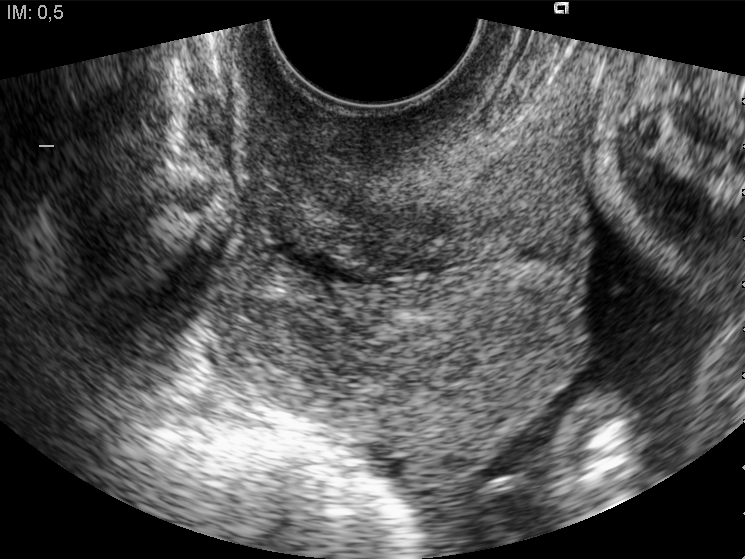
Identify the standard plane in this ultrasound image: fetal abdomen, fetal brain, fetal femur, fetal thorax, maternal cervix, or other. If it's fetal brain and one of the three standard brain planes (trans-thalamic, trans-cerebellum, trans-ventricular), name which.

Maternal cervix